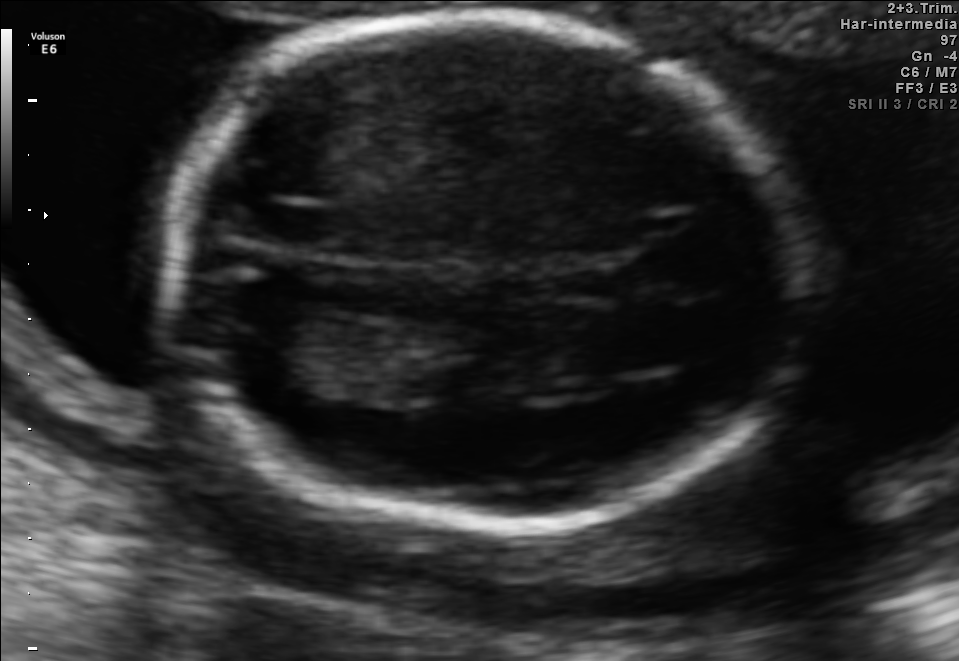
Fetal brain, trans-thalamic plane. Locate the fetal head.

Head: [169,16,808,531]